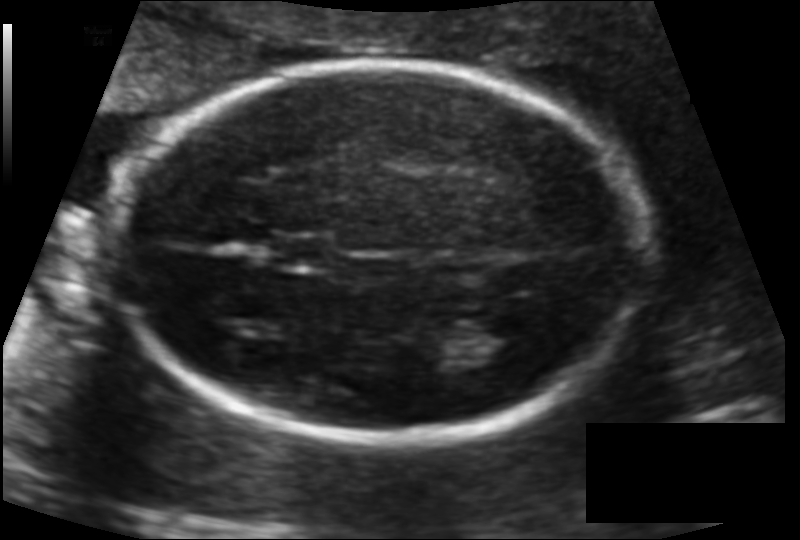
Fetal head ultrasound. Image width: 91.7 mm. Where is the lateral ventricle?

Lateral ventricle bounding box: [458,315,538,371]